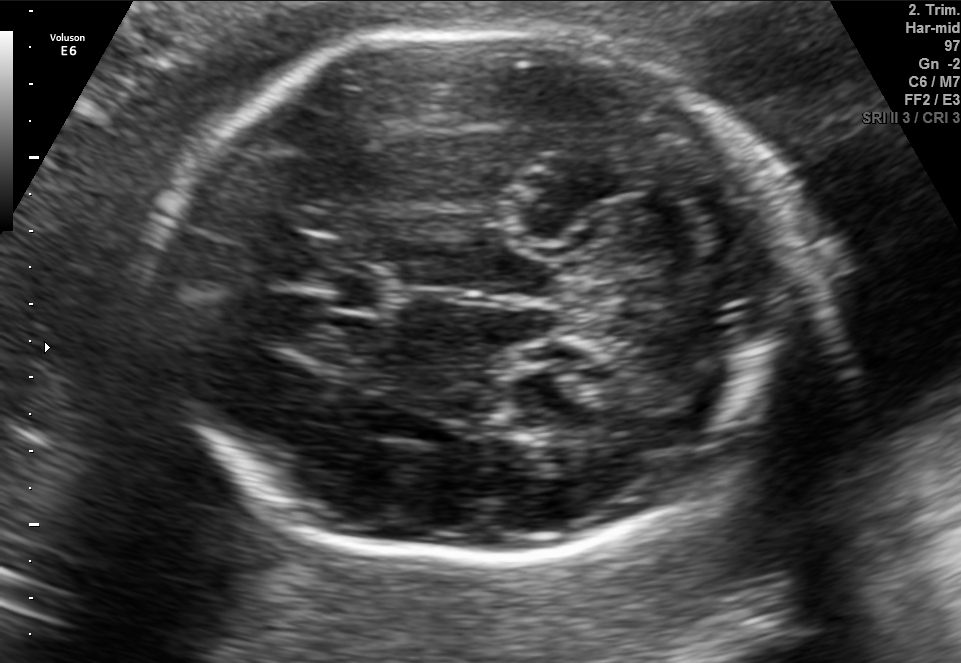
Which standard ultrasound plane is shown: fetal abdomen, fetal brain, fetal femur, fetal thorax, maternal cervix, or other? If it's fetal brain and one of the three standard brain planes (trans-thalamic, trans-cerebellum, trans-ventricular), name which.

Fetal brain (trans-cerebellum plane)